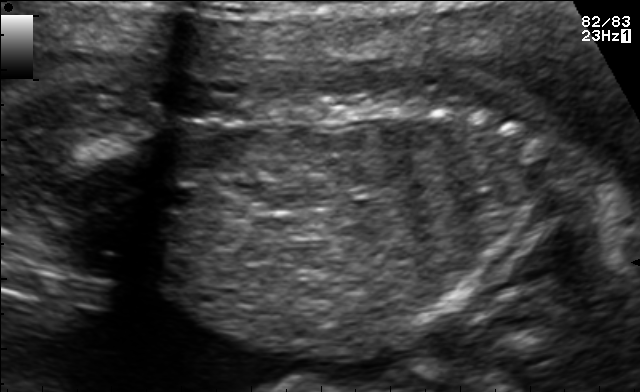
Identify the standard plane in this ultrasound image: fetal abdomen, fetal brain, fetal femur, fetal thorax, maternal cervix, or other. If it's fetal brain and one of the three standard brain planes (trans-thalamic, trans-cerebellum, trans-ventricular), name which.

Other